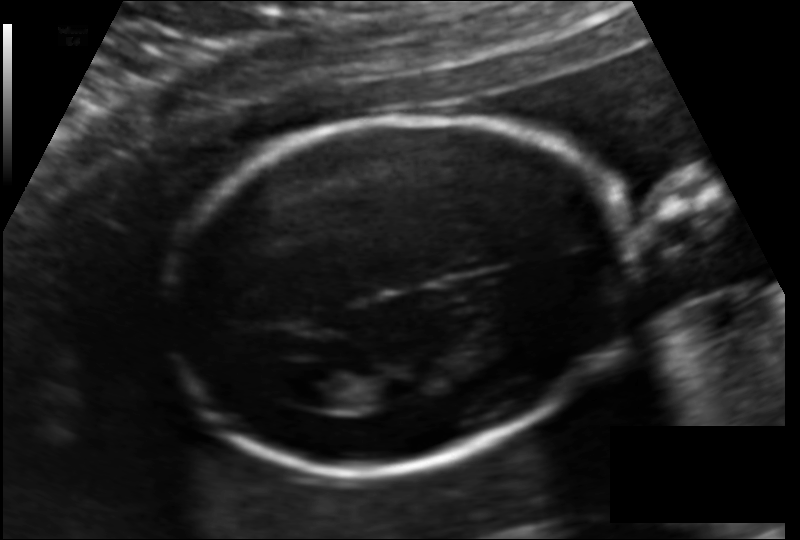
In this fetal head ultrasound, give the bounding box of the fetal head. Image width: 101.5 mm.

[161,117,634,469]